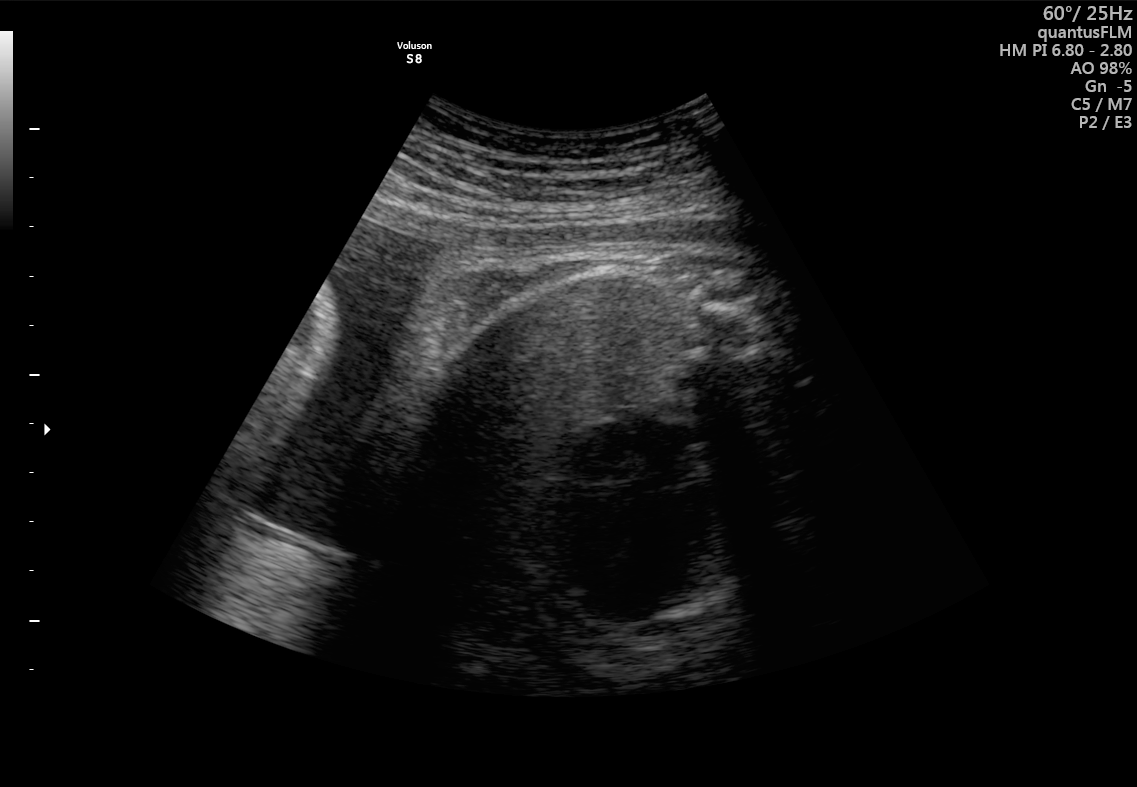
Classify this ultrasound image as one of these — fetal abdomen, fetal brain, fetal femur, fetal thorax, maternal cervix, or other. If it's fetal brain and one of the three standard brain planes (trans-thalamic, trans-cerebellum, trans-ventricular), name which.

Fetal thorax